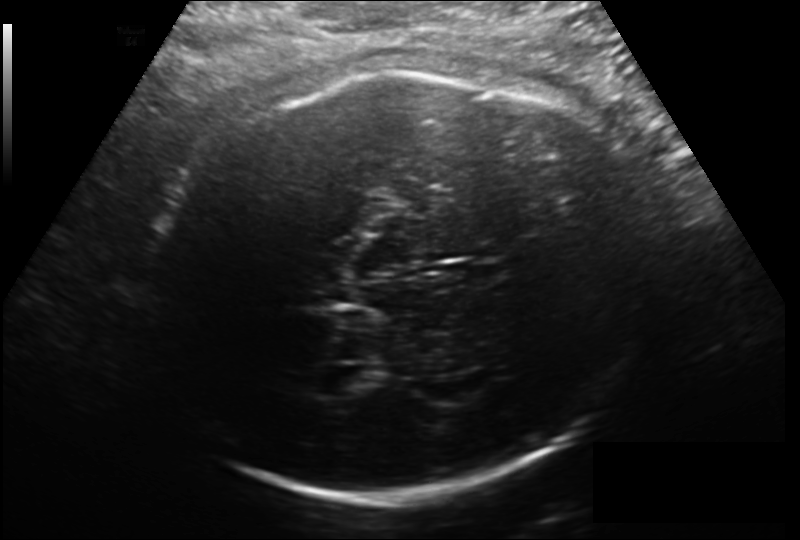
Fetal head ultrasound. Image width: 164.8 mm. Locate the lateral ventricle.

Lateral ventricle: [320,366,373,395]